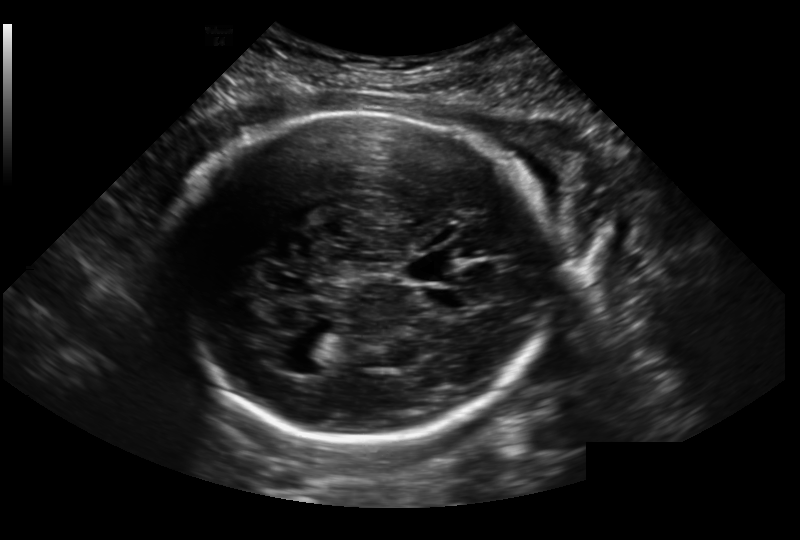
Fetal head ultrasound. Image width: 188.7 mm. Locate the lateral ventricle.

Lateral ventricle: [281,354,324,377]